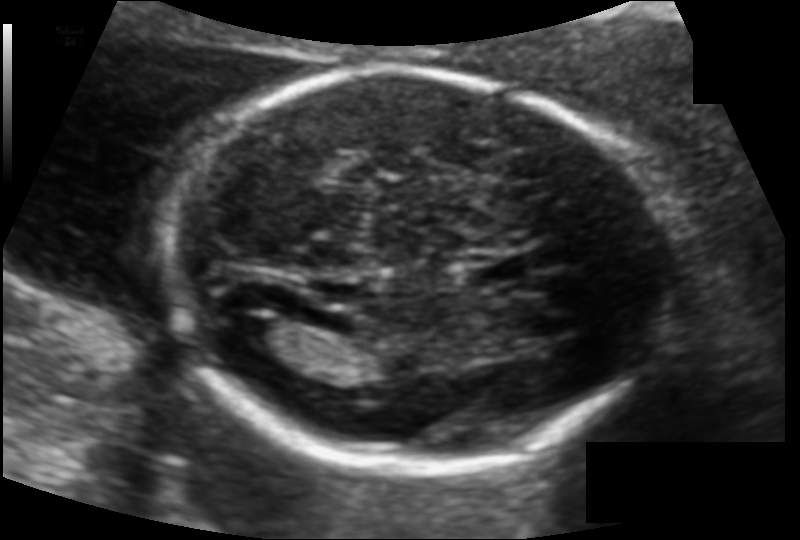
Fetal head ultrasound. Image width: 91.9 mm. Where is the cavum septum pellucidum?

CSP bounding box: [465,249,534,295]